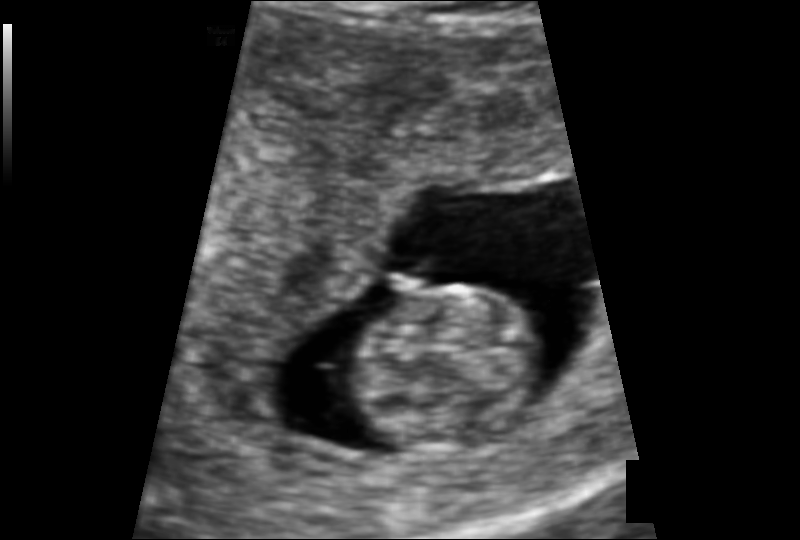
What is the fetal head circumference? Image width is 87.5 mm.

62.8 mm